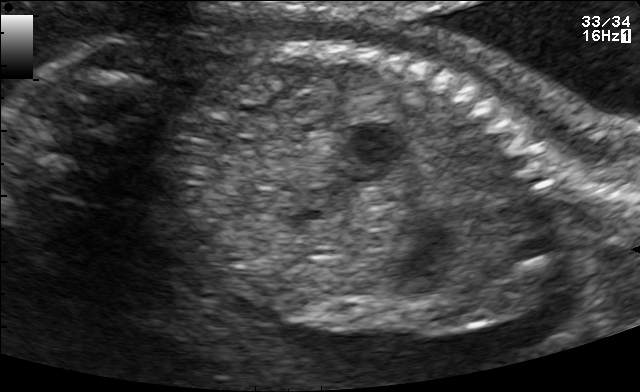
Classify this ultrasound image as one of these — fetal abdomen, fetal brain, fetal femur, fetal thorax, maternal cervix, or other. If it's fetal brain and one of the three standard brain planes (trans-thalamic, trans-cerebellum, trans-ventricular), name which.

Other